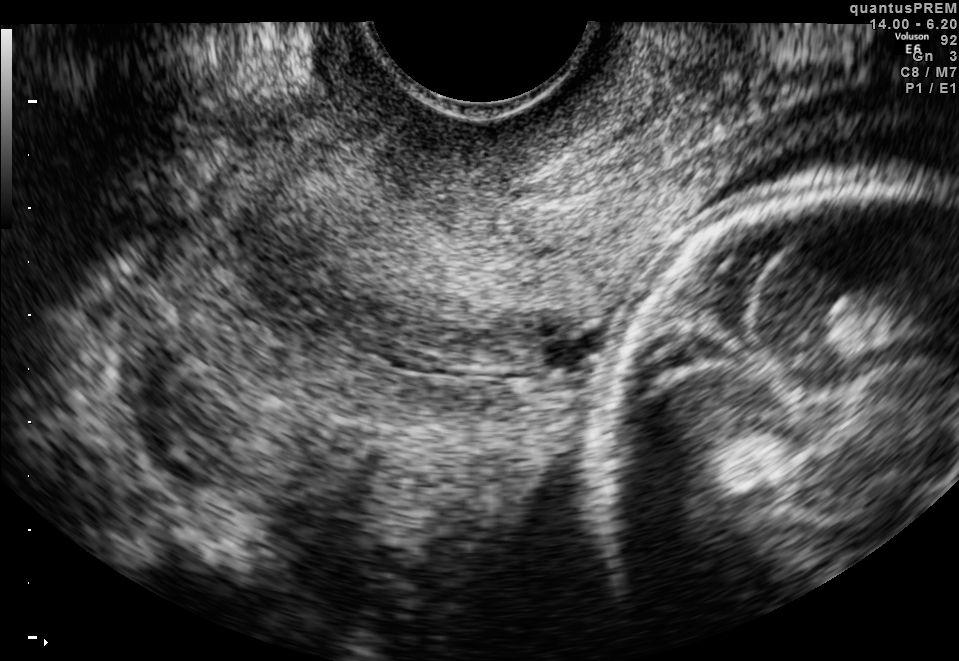
Identify the standard plane in this ultrasound image: fetal abdomen, fetal brain, fetal femur, fetal thorax, maternal cervix, or other. If it's fetal brain and one of the three standard brain planes (trans-thalamic, trans-cerebellum, trans-ventricular), name which.

Maternal cervix